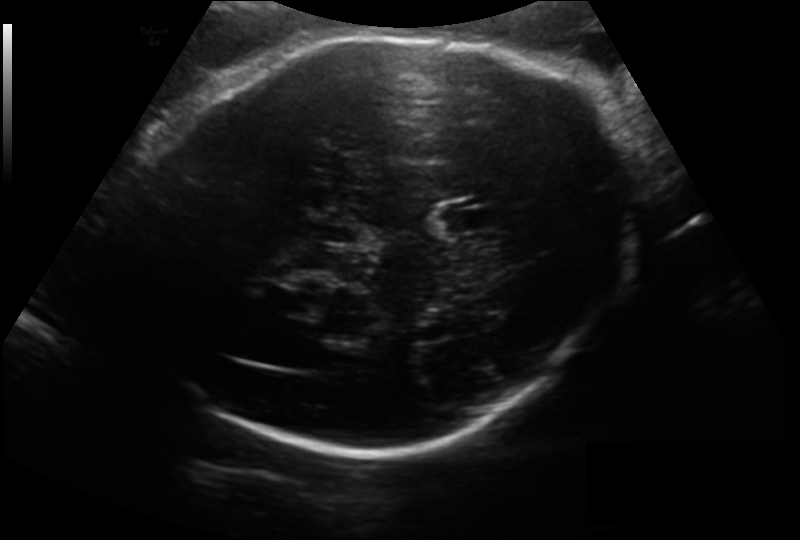
Fetal head ultrasound. Image width: 160.1 mm. Locate the fetal head.

Head: [138,35,626,448]